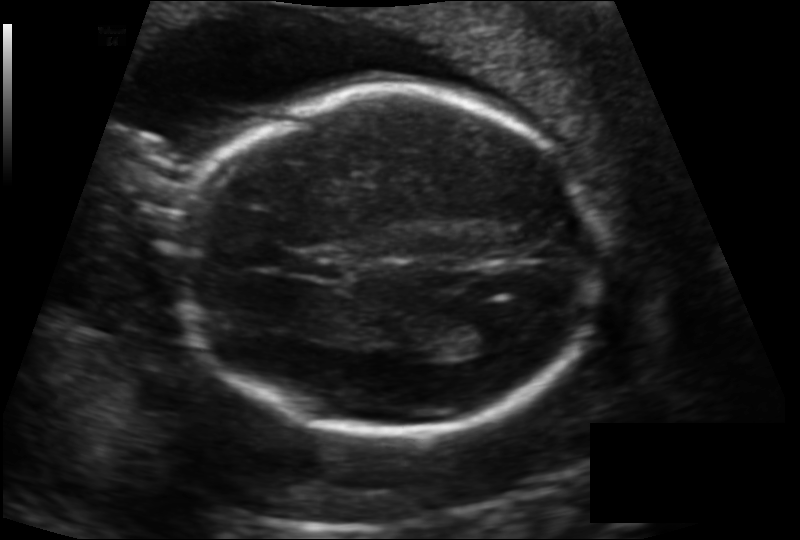
Fetal head ultrasound. Image width: 113.2 mm. Where is the cavum septum pellucidum?

CSP bounding box: [285,247,347,282]